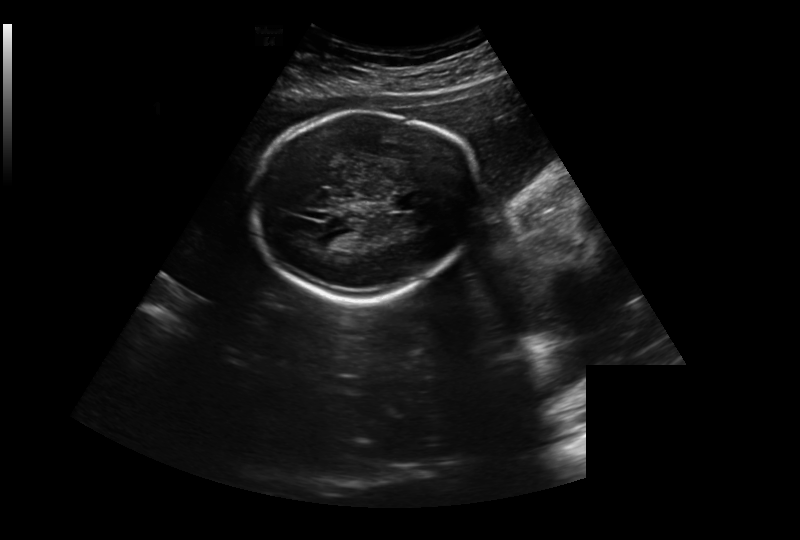
Fetal head ultrasound. Image width: 260.8 mm. Where is the cavum septum pellucidum?

CSP bounding box: [390,192,425,212]